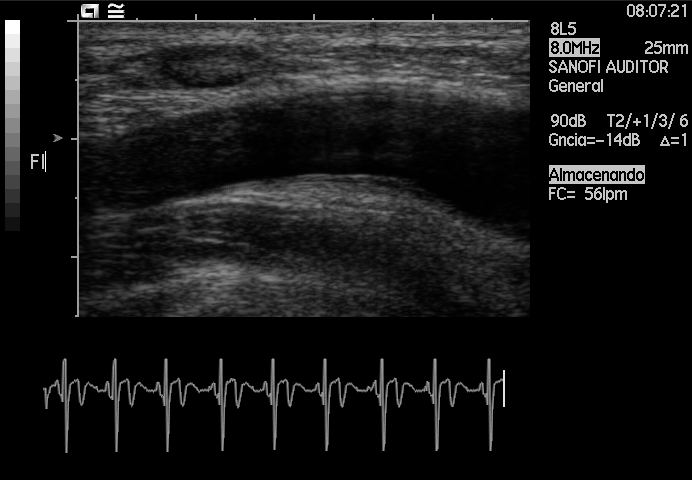
Classify this ultrasound image as one of these — fetal abdomen, fetal brain, fetal femur, fetal thorax, maternal cervix, or other. If it's fetal brain and one of the three standard brain planes (trans-thalamic, trans-cerebellum, trans-ventricular), name which.

Other